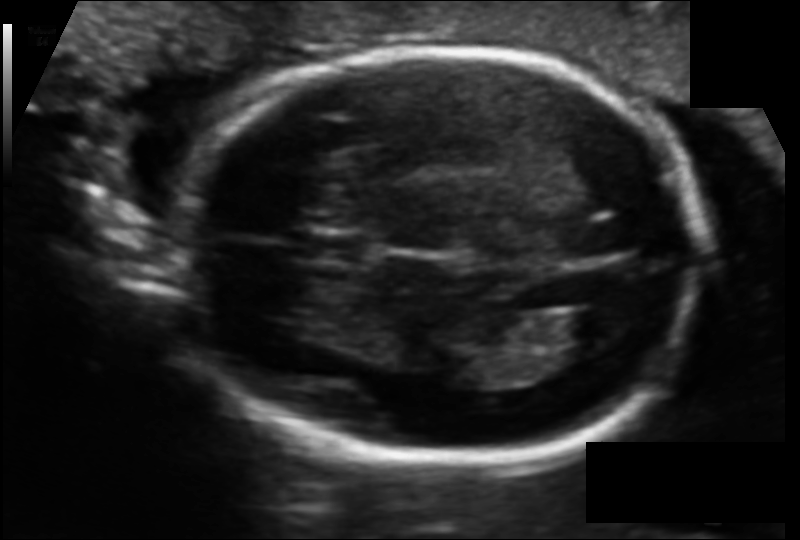
Fetal head ultrasound. Image width: 86.3 mm. Locate the fetal head and, if visible, the cavum septum pellucidum (CSP) and lateral ventricle (LV). Give bounding boxes as [x1,y1,x2,y2].

Head: [173,50,709,467]
CSP: [304,233,369,263]
Lateral ventricle: [546,298,627,365]